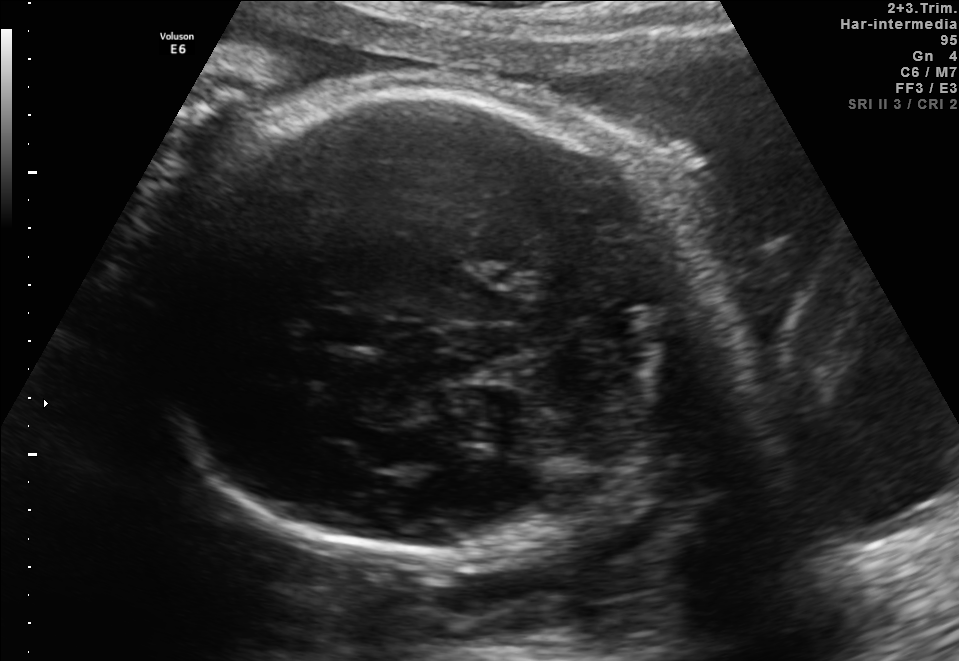
Fetal brain, trans-thalamic plane. Locate the fetal head and, if visible, the cavum septum pellucidum (CSP) and lateral ventricle (LV). Give bounding boxes as [x1,y1,x2,y2].

Head: [139,94,700,553]
CSP: [310,308,385,349]